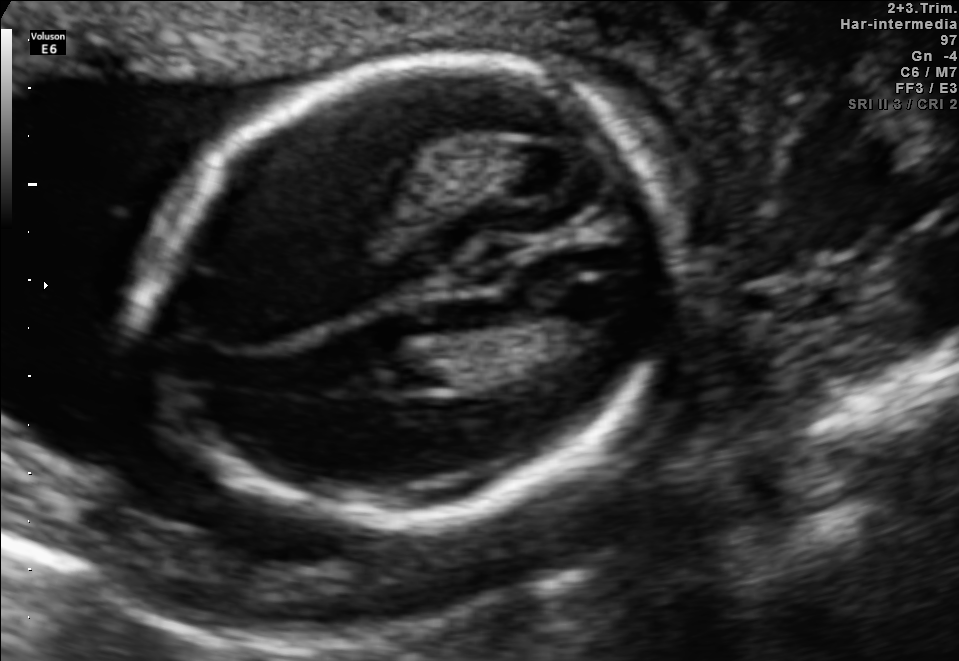
Fetal brain, trans-thalamic plane. Locate the fetal head.

Head: [140,63,677,526]